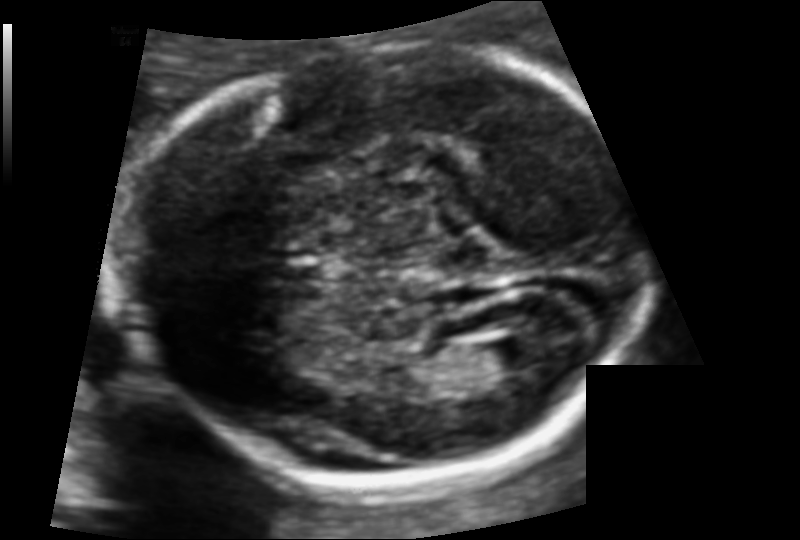
Fetal head ultrasound. Image width: 84.2 mm. Where is the fetal head?

Head bounding box: [128,51,649,492]